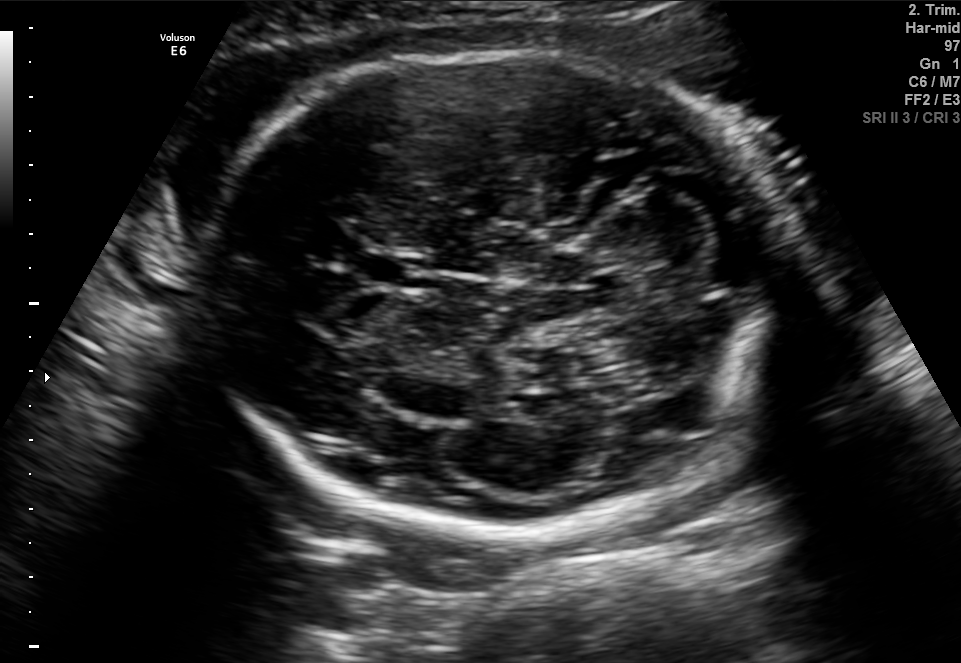
Classify this ultrasound image as one of these — fetal abdomen, fetal brain, fetal femur, fetal thorax, maternal cervix, or other. If it's fetal brain and one of the three standard brain planes (trans-thalamic, trans-cerebellum, trans-ventricular), name which.

Fetal brain (trans-cerebellum plane)